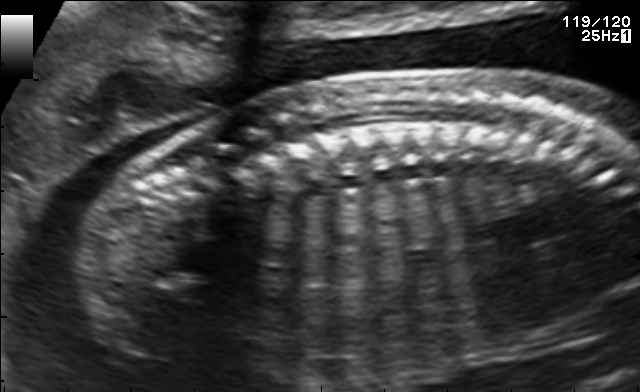
This is a 2D ultrasound frame. Does it show fetal abdomen, fetal brain, fetal femur, fetal thorax, maternal cervix, or other? If it's fetal brain and one of the three standard brain planes (trans-thalamic, trans-cerebellum, trans-ventricular), name which.

Other